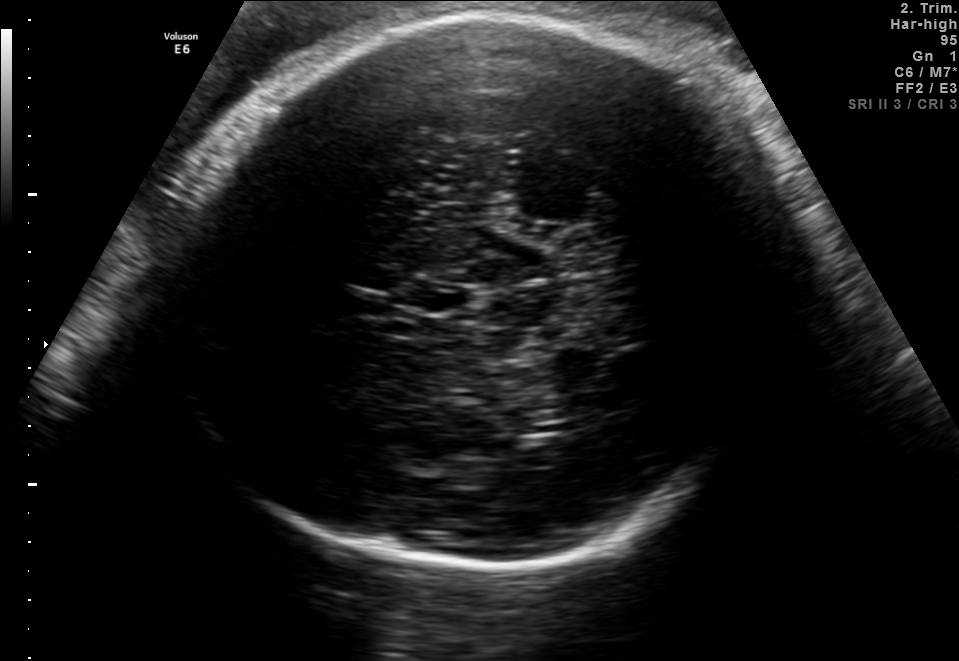
Fetal brain, trans-thalamic plane. Locate the fetal head.

Head: [169,15,780,578]